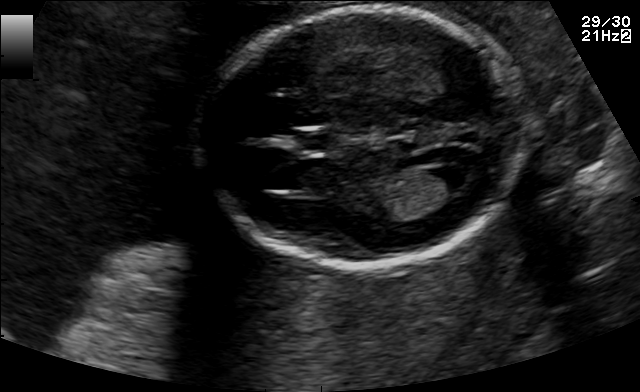
In this fetal brain, trans-ventricular plane, give the bounding box of the lateral ventricle.

[430,158,484,197]